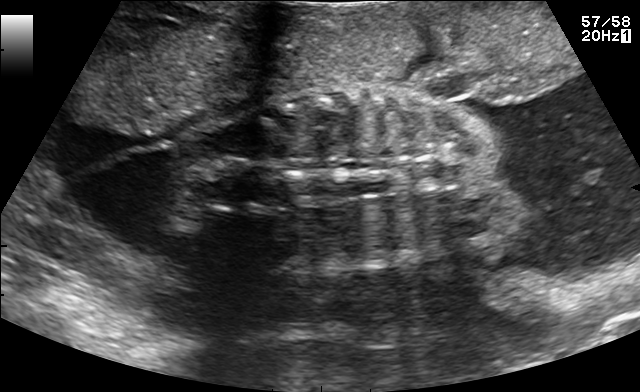
Classify this ultrasound image as one of these — fetal abdomen, fetal brain, fetal femur, fetal thorax, maternal cervix, or other. If it's fetal brain and one of the three standard brain planes (trans-thalamic, trans-cerebellum, trans-ventricular), name which.

Other